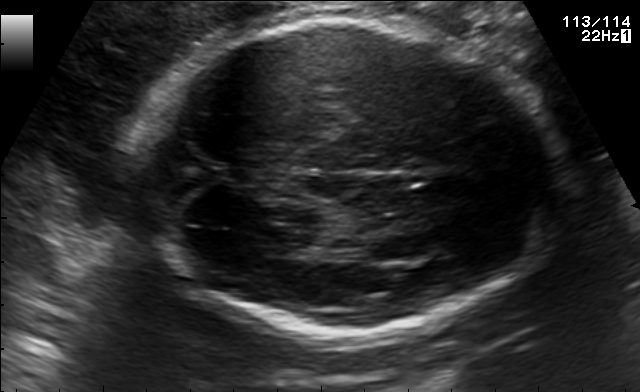
Fetal brain, trans-thalamic plane. Locate the fetal head.

Head: [140,21,564,334]